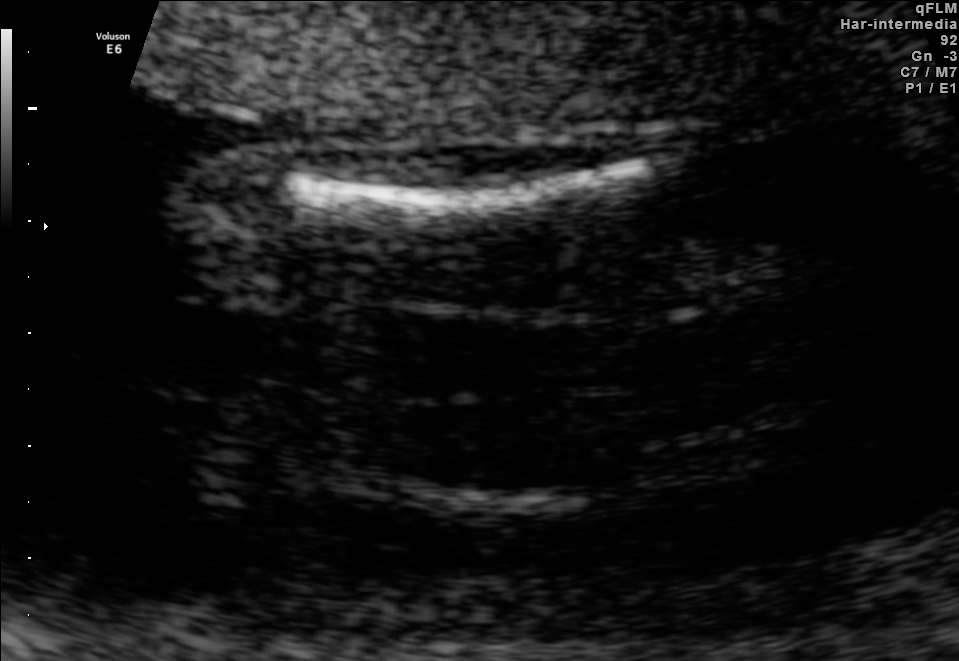
Identify the standard plane in this ultrasound image: fetal abdomen, fetal brain, fetal femur, fetal thorax, maternal cervix, or other. If it's fetal brain and one of the three standard brain planes (trans-thalamic, trans-cerebellum, trans-ventricular), name which.

Fetal femur